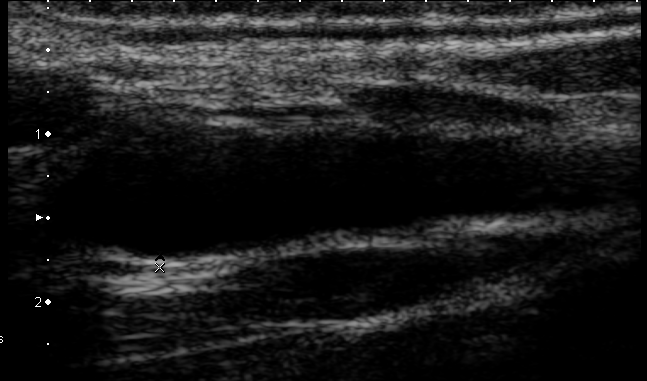
Classify this ultrasound image as one of these — fetal abdomen, fetal brain, fetal femur, fetal thorax, maternal cervix, or other. If it's fetal brain and one of the three standard brain planes (trans-thalamic, trans-cerebellum, trans-ventricular), name which.

Other